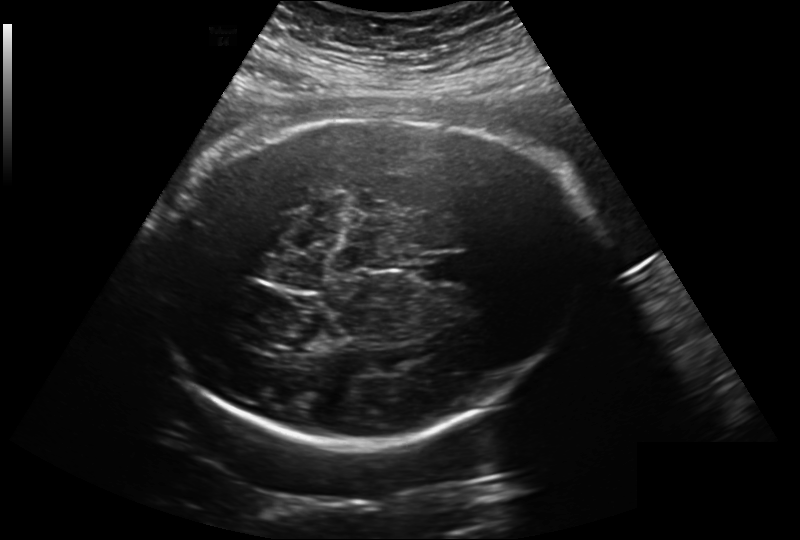
From this fetal ultrasound, estimate the head circumference (image width 208.0 mm).

Head circumference: 323.3 mm.